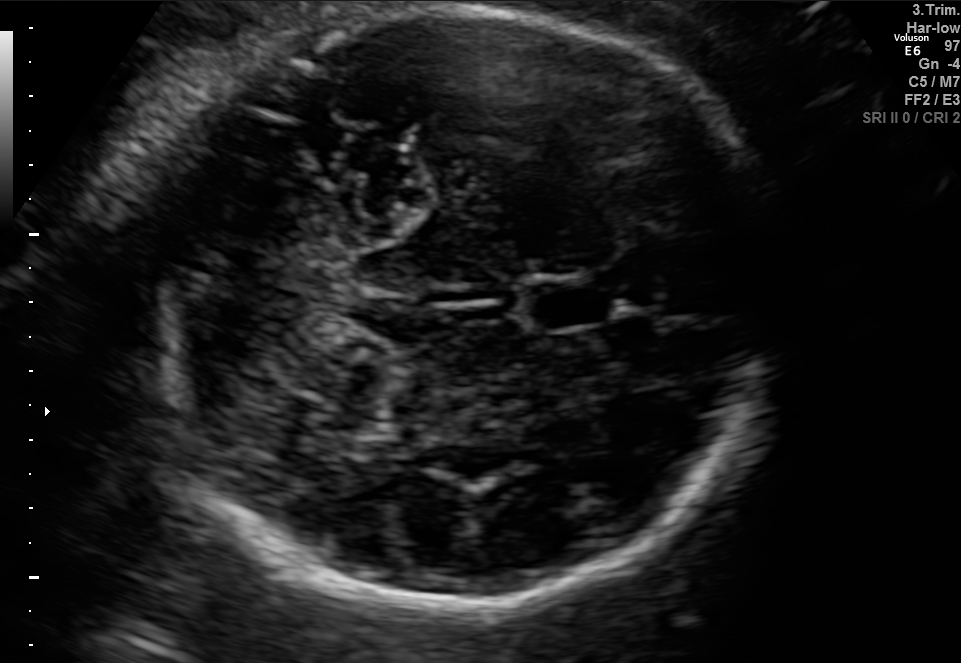
In this fetal brain, trans-cerebellum plane, give the bounding box of the cavum septum pellucidum.

[523,276,612,334]